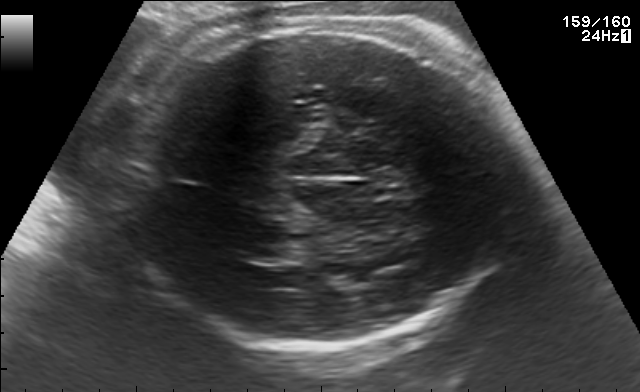
In this fetal brain, trans-thalamic plane, give bounding boxes for the head outline, cavum septum pellucidum (CSP), and lateral ventricle (LV), where visible.

Head: [115,16,526,348]